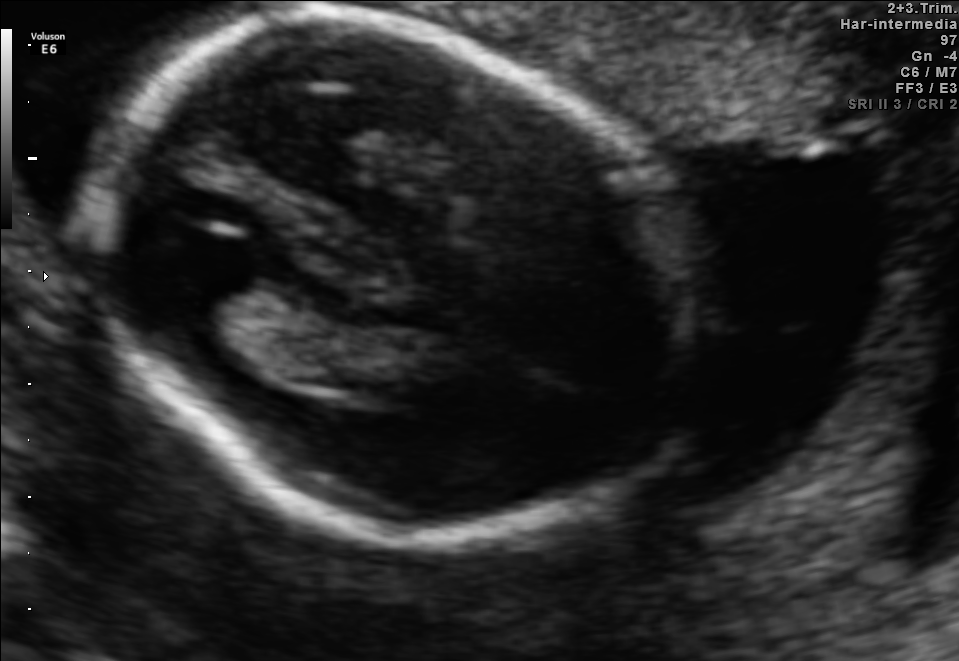
Fetal brain, trans-thalamic plane. Give [x1,y1,x2,y2] bounding boxes for each visible structure among: fetal head, CSP, LV.

Head: [87,26,704,541]